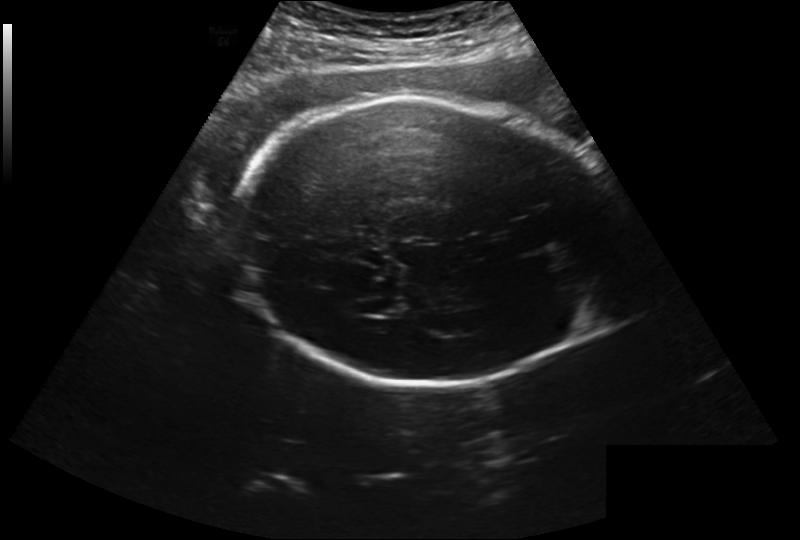
Estimate the fetal head circumference from this 2D ultrasound. Image width: 208.3 mm.

Head circumference: 282.4 mm.